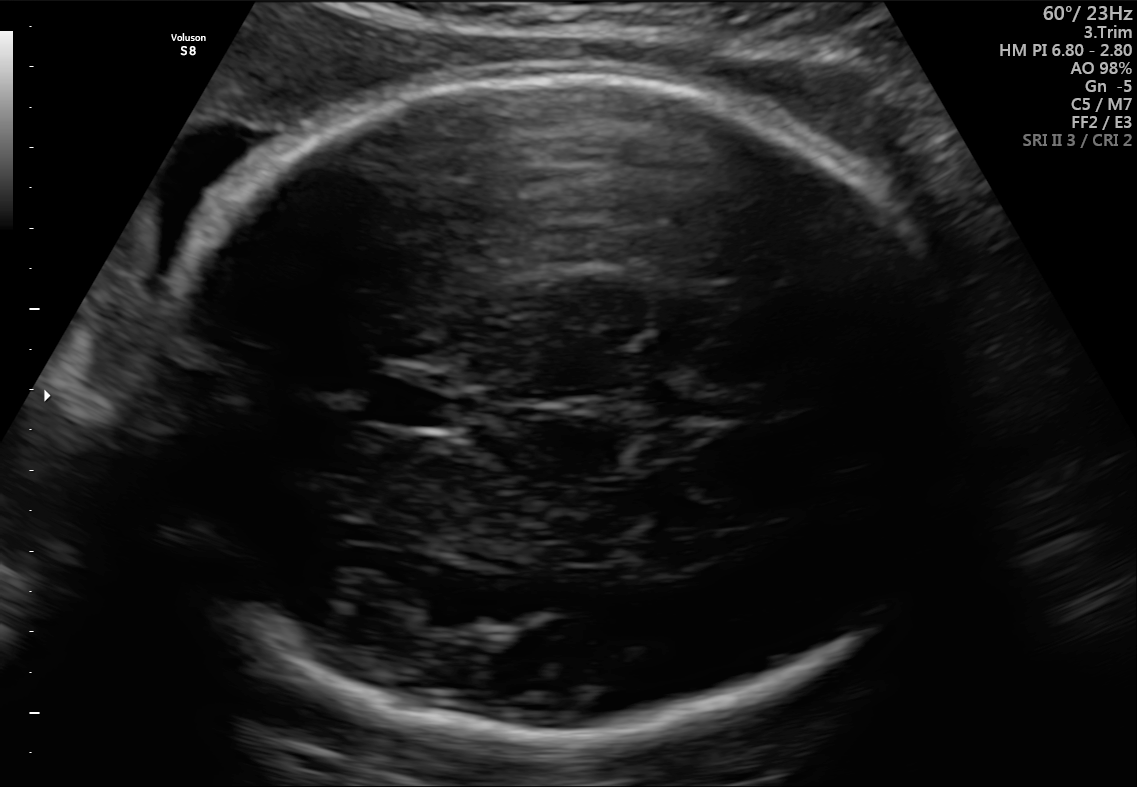
Fetal brain, trans-thalamic plane. Where is the cavum septum pellucidum?

CSP bounding box: [366,376,457,431]